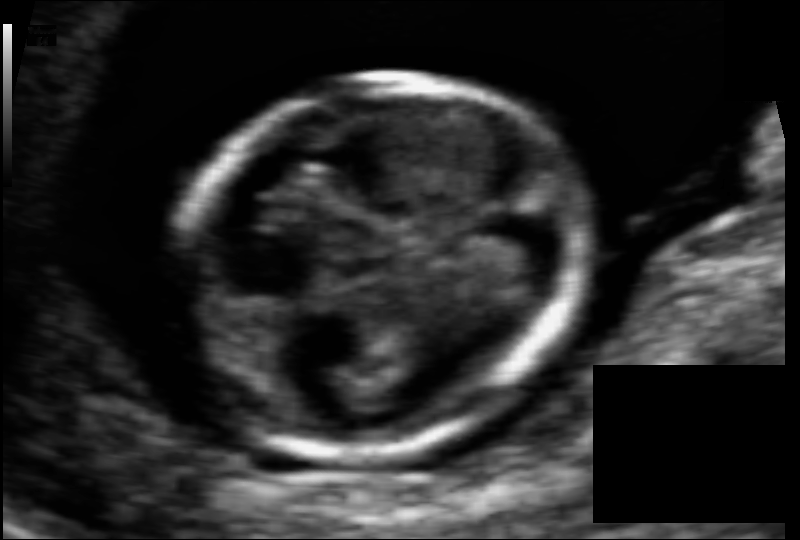
Fetal head ultrasound. Image width: 43.2 mm. Give [x1,y1,x2,y2] bounding boxes for each visible structure among: fetal head, CSP, LV.

Head: [173,74,583,458]